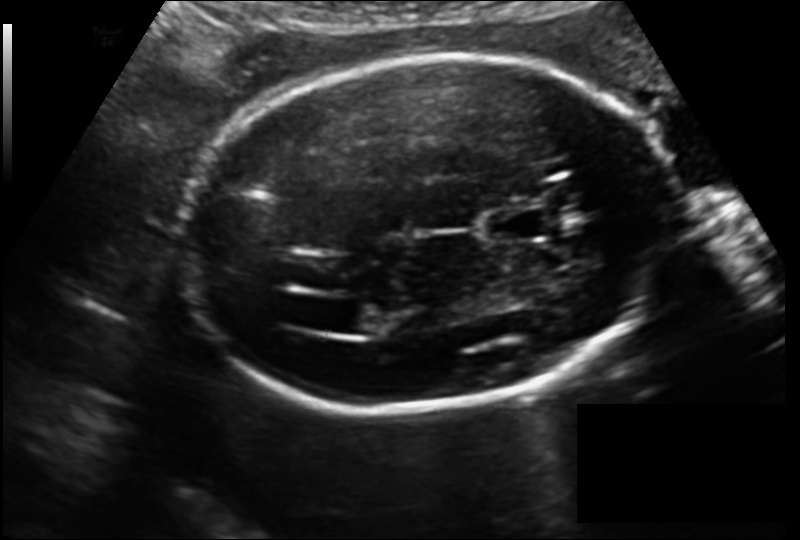
What is the fetal head circumference? Image width is 120.3 mm.

209.2 mm